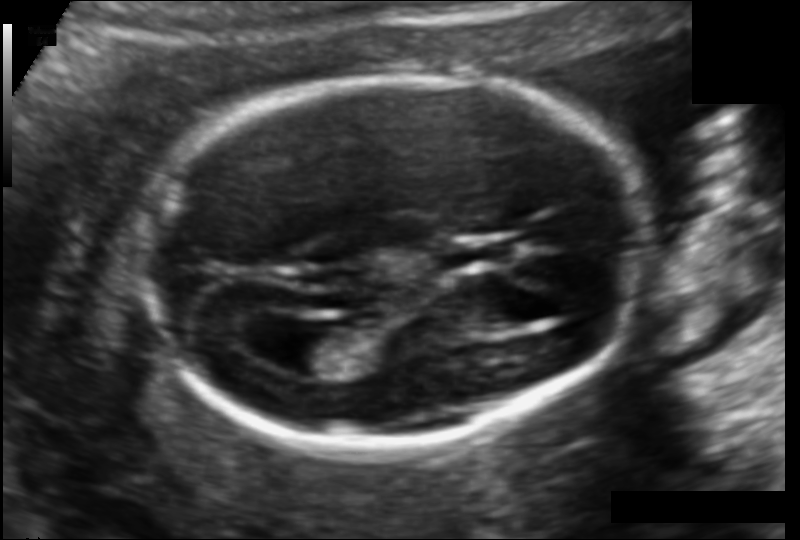
From this fetal ultrasound, estimate the head circumference (image width 91.5 mm).

Head circumference: 162.1 mm.